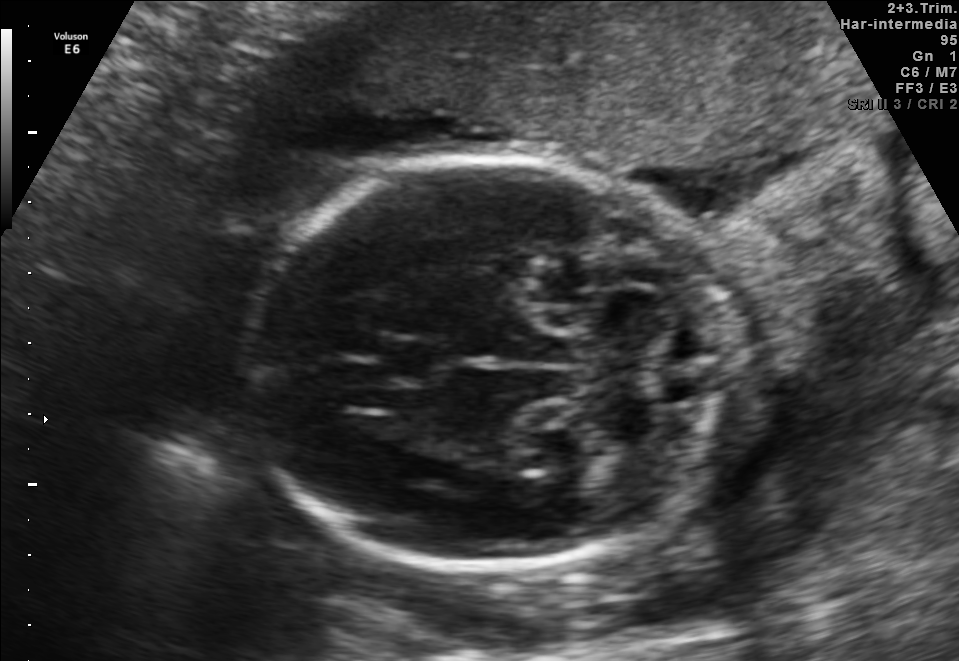
Fetal brain, trans-cerebellum plane. Locate the fetal head and, if visible, the cavum septum pellucidum (CSP) and lateral ventricle (LV). Give bounding boxes as [x1,y1,x2,y2].

Head: [246,157,721,568]
CSP: [380,336,442,383]